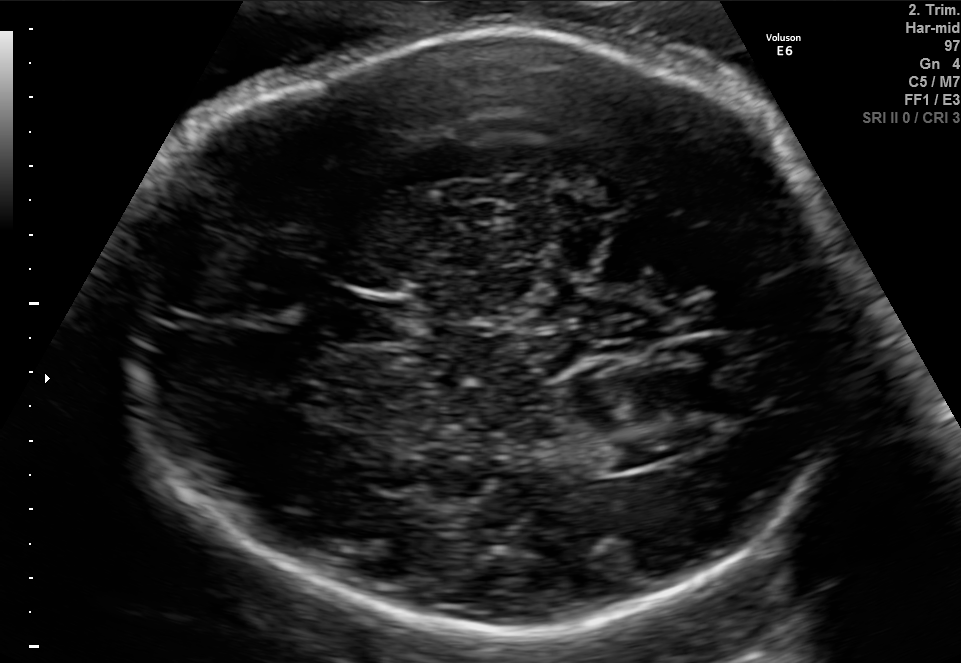
In this fetal brain, trans-ventricular plane, give the bounding box of the lateral ventricle.

[611,424,690,472]